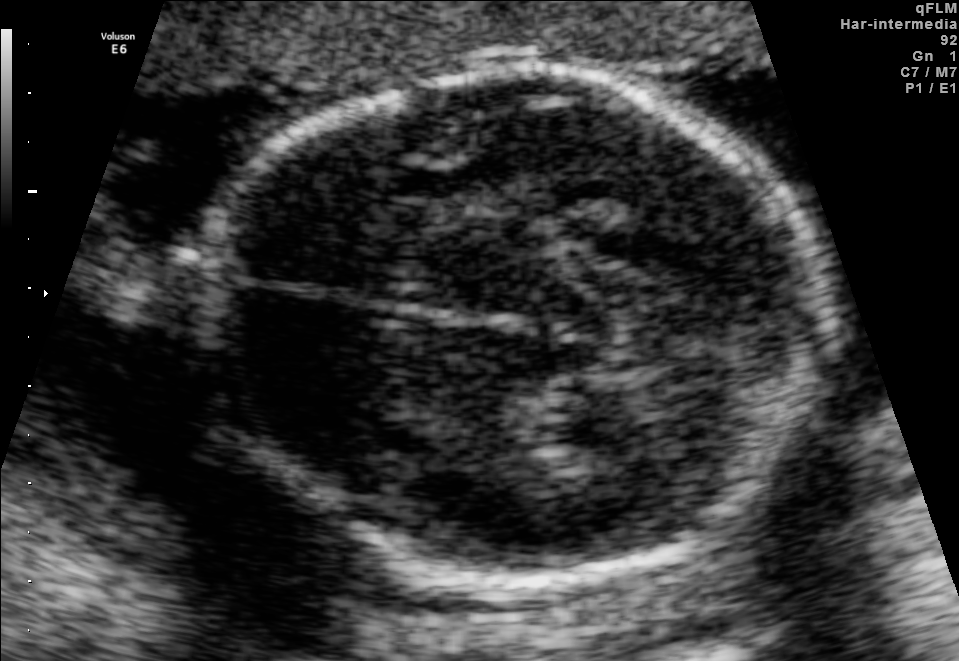
Fetal brain, trans-thalamic plane. Locate the lateral ventricle.

Lateral ventricle: [541,377,686,467]